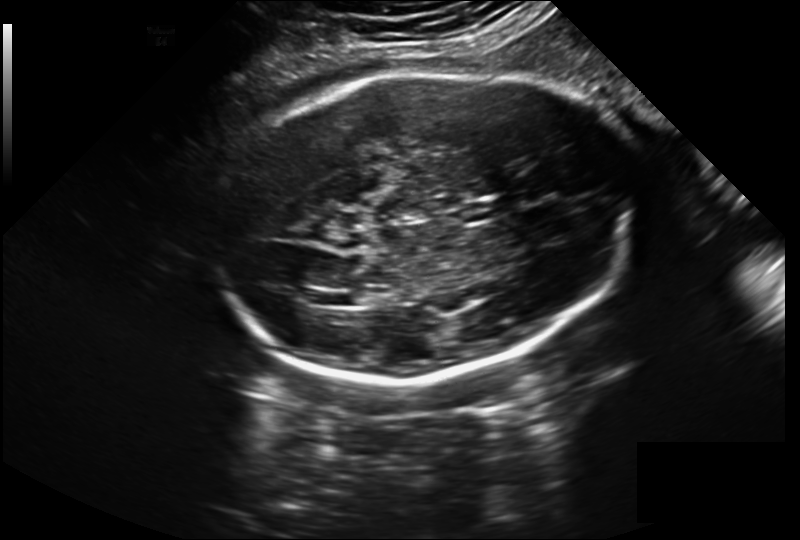
Fetal head ultrasound. Image width: 194.5 mm. Give [x1,y1,x2,y2] bounding boxes for each visible structure among: fetal head, CSP, LV.

Head: [210,69,633,380]
Lateral ventricle: [337,292,369,305]